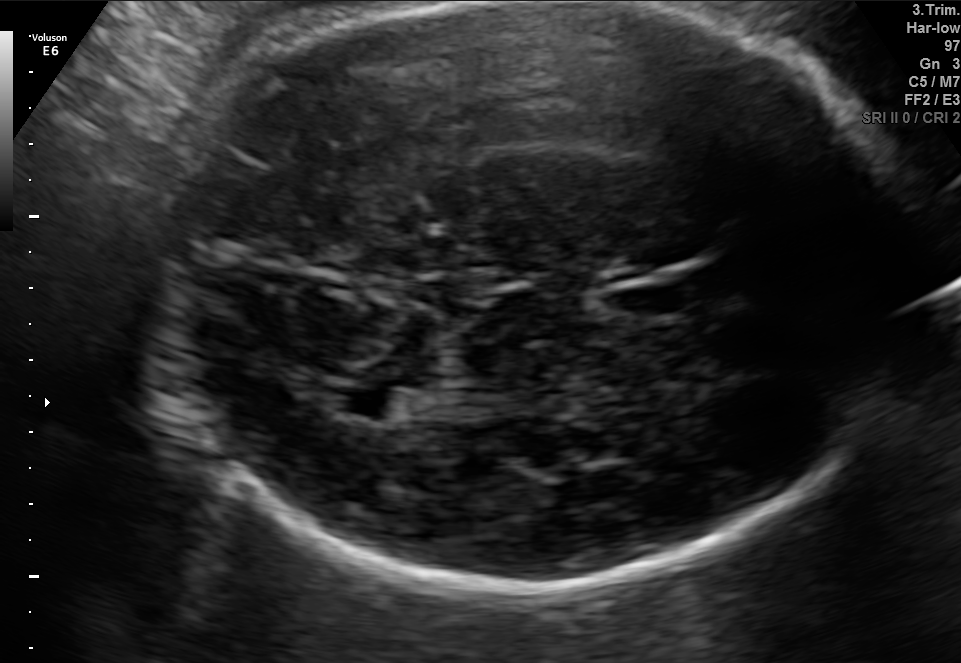
Fetal brain, trans-thalamic plane. Give [x1,y1,x2,y2] bounding boxes for each visible structure among: fetal head, CSP, LV.

Head: [167,2,912,591]